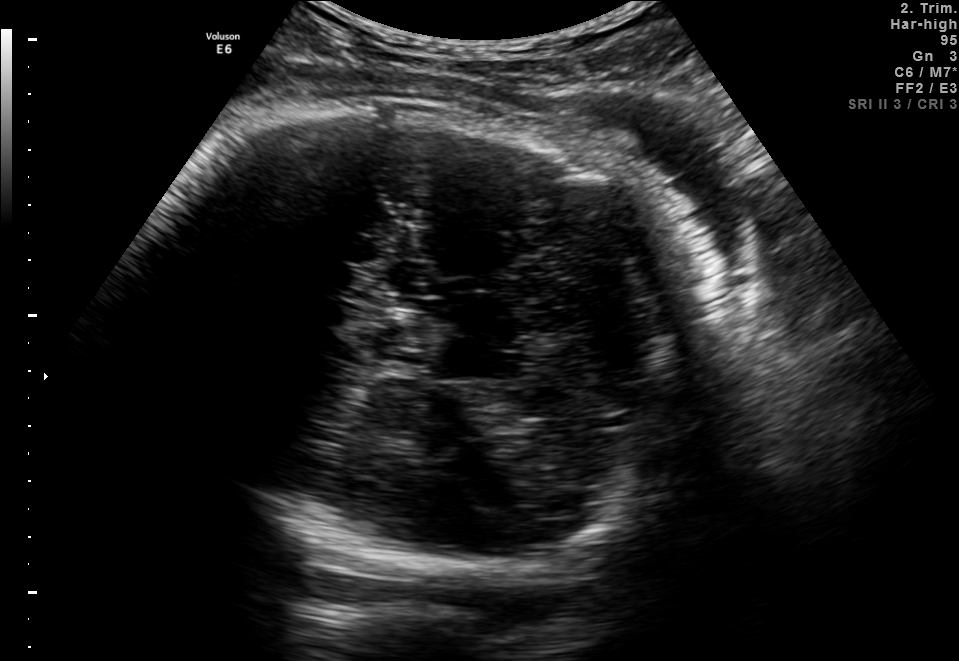
Fetal brain, trans-thalamic plane. Locate the fetal head.

Head: [131,105,686,570]